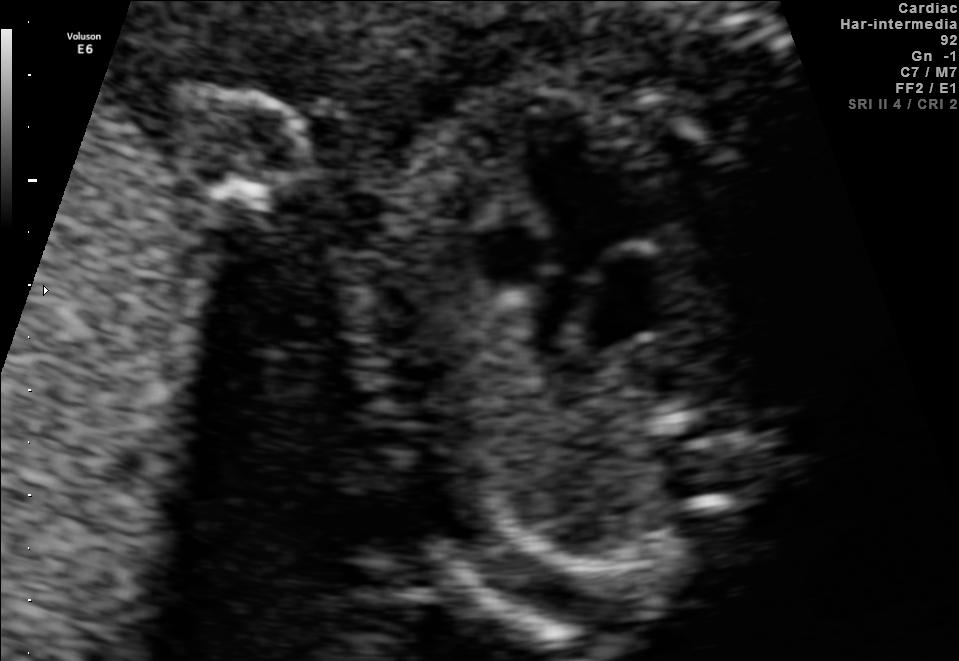
Which standard ultrasound plane is shown: fetal abdomen, fetal brain, fetal femur, fetal thorax, maternal cervix, or other? If it's fetal brain and one of the three standard brain planes (trans-thalamic, trans-cerebellum, trans-ventricular), name which.

Other